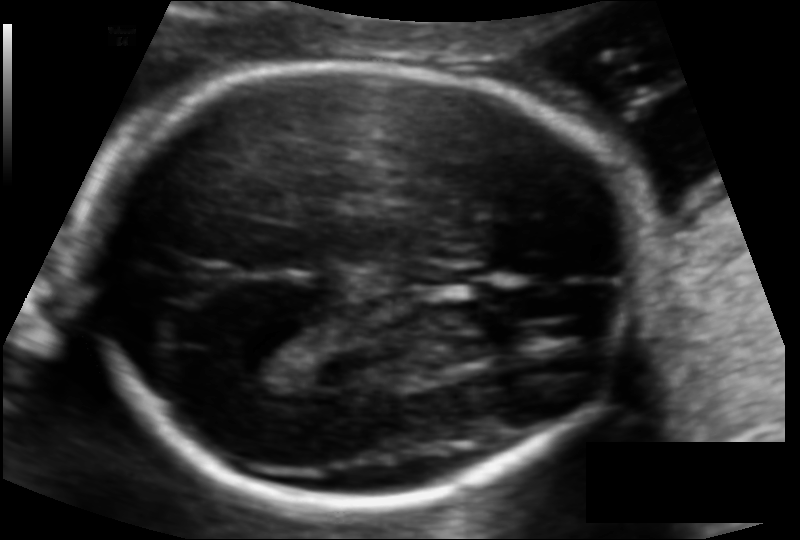
From this fetal ultrasound, estimate the head circumference (image width 86.6 mm).

Head circumference: 176.2 mm.